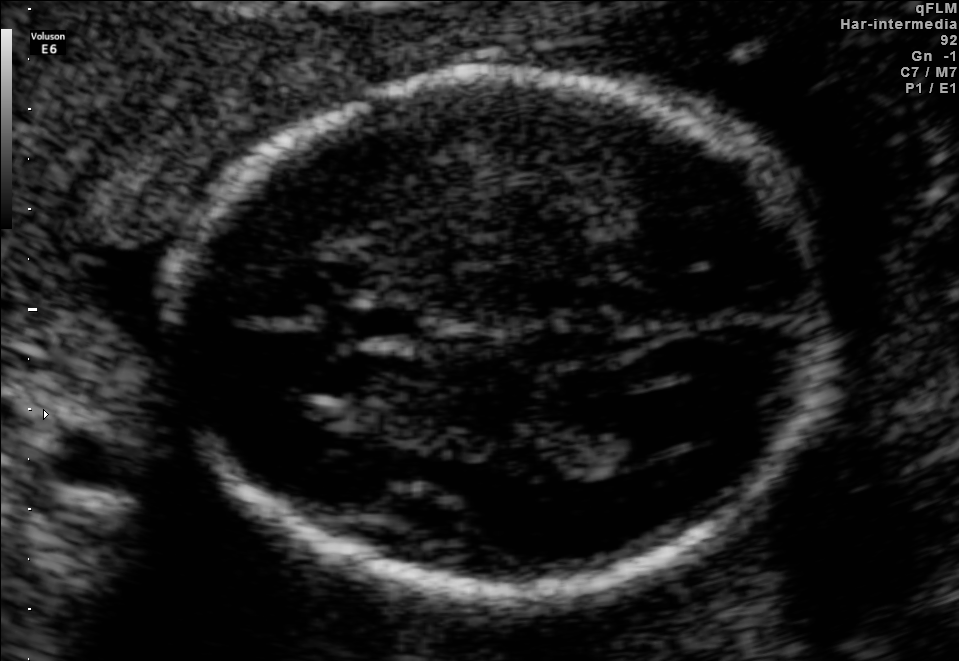
Fetal brain, trans-ventricular plane. Locate the cavum septum pellucidum.

CSP: [350,306,437,337]